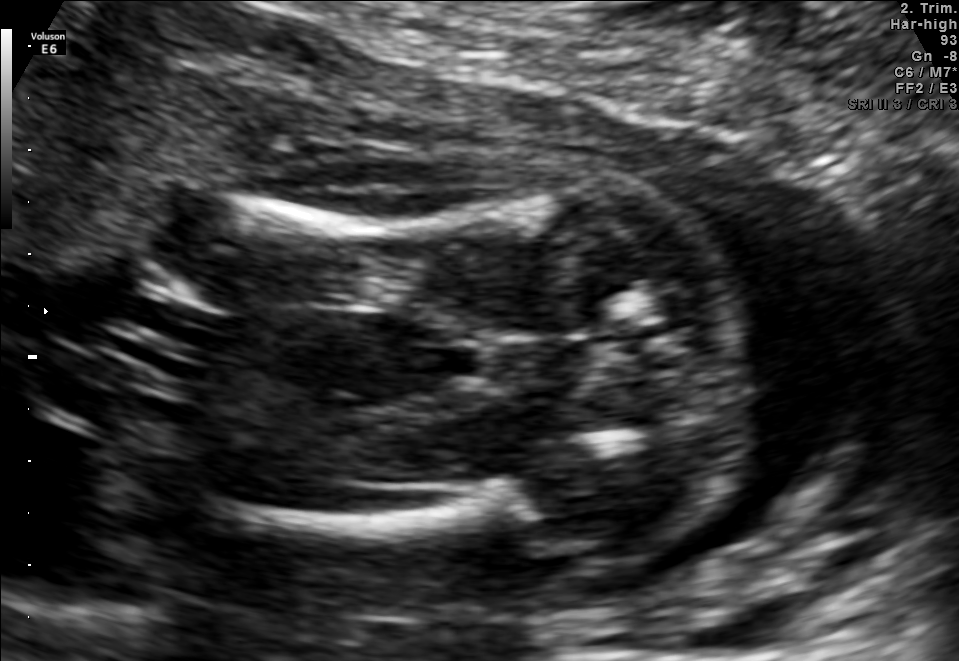
Classify this ultrasound image as one of these — fetal abdomen, fetal brain, fetal femur, fetal thorax, maternal cervix, or other. If it's fetal brain and one of the three standard brain planes (trans-thalamic, trans-cerebellum, trans-ventricular), name which.

Fetal femur